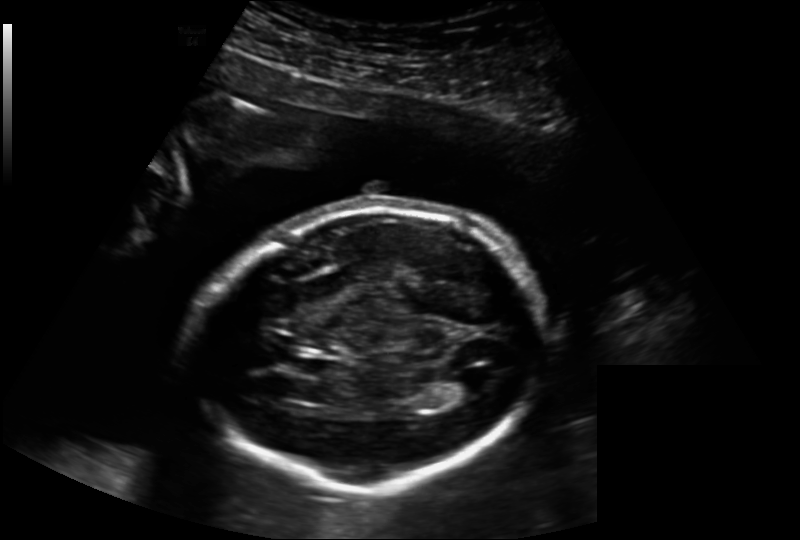
Estimate the fetal head circumference from this 2D ultrasound.

Head circumference: 204.3 mm (image width 161.7 mm).